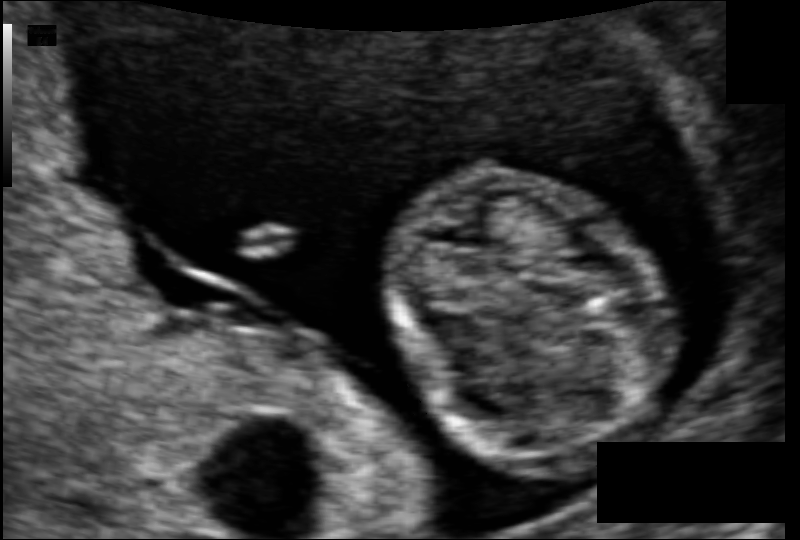
Estimate the fetal head circumference from this 2D ultrasound.

Head circumference: 70.5 mm (image width 59.6 mm).